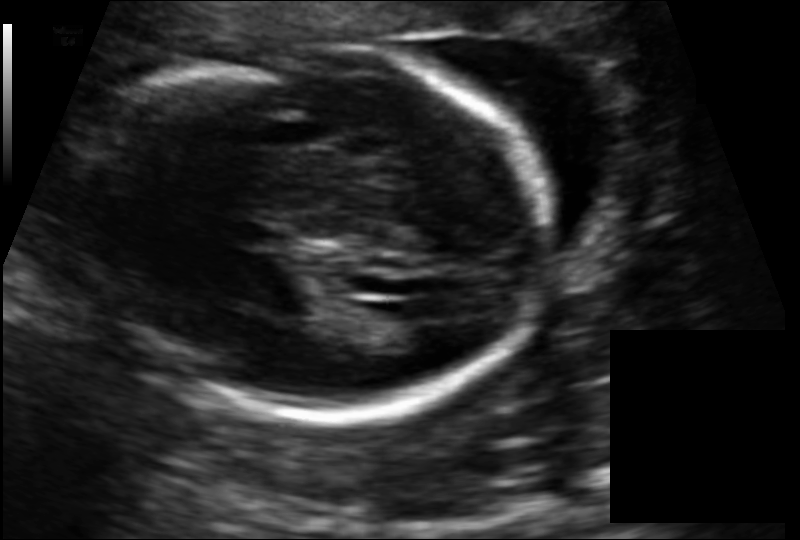
In this fetal head ultrasound, give bounding boxes for the head outline, cavum septum pellucidum (CSP), and lateral ventricle (LV), where visible. Image width: 108.7 mm.

Head: [96,47,551,418]